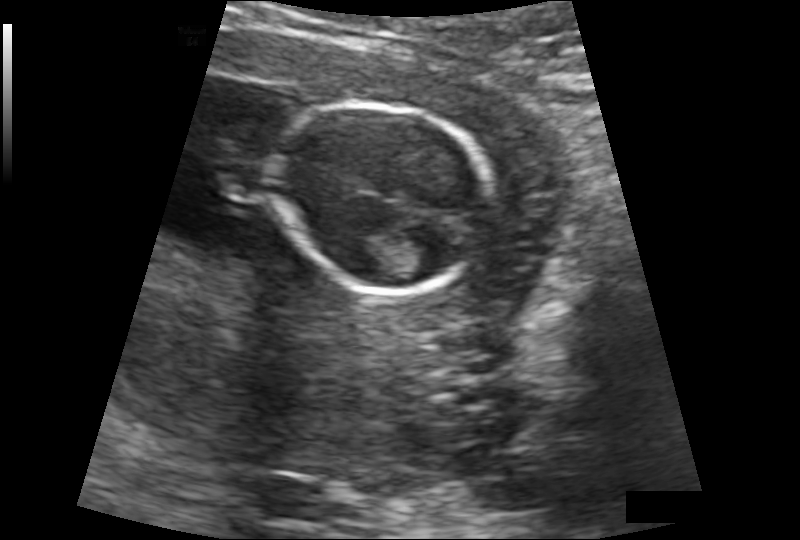
In this fetal head ultrasound, give the bounding box of the fetal head. Image width: 105.8 mm.

[274,105,492,291]